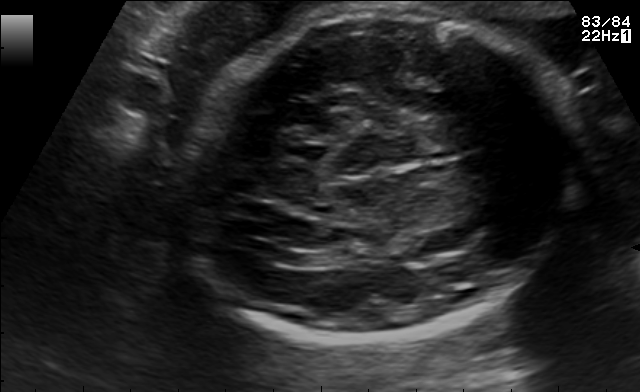
Fetal brain, trans-ventricular plane. Where is the fetal head?

Head bounding box: [176,7,578,345]